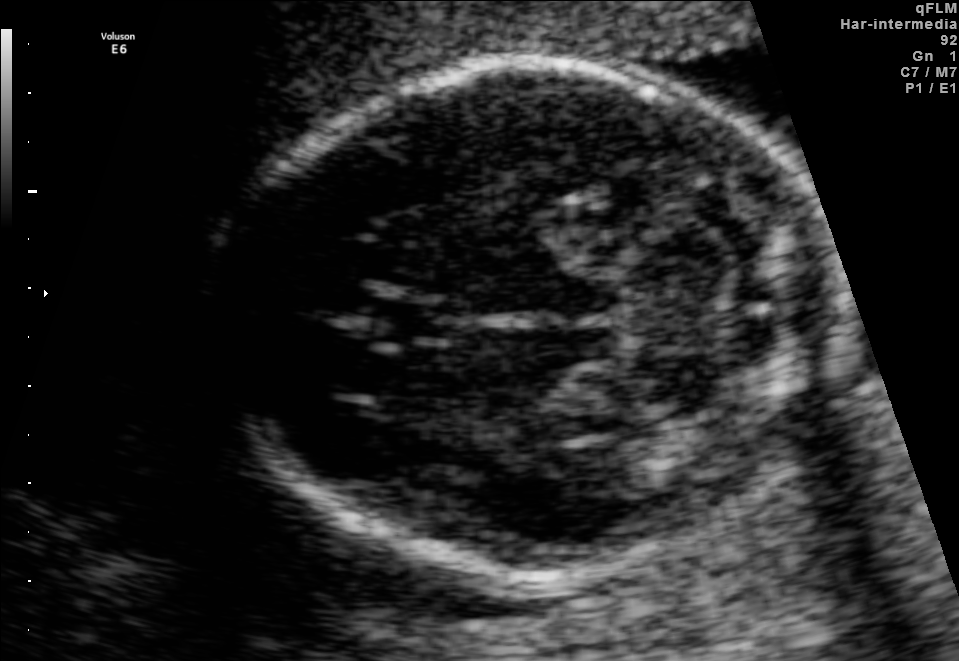
In this fetal brain, trans-cerebellum plane, give the bounding box of the cavum septum pellucidum.

[371,297,452,345]